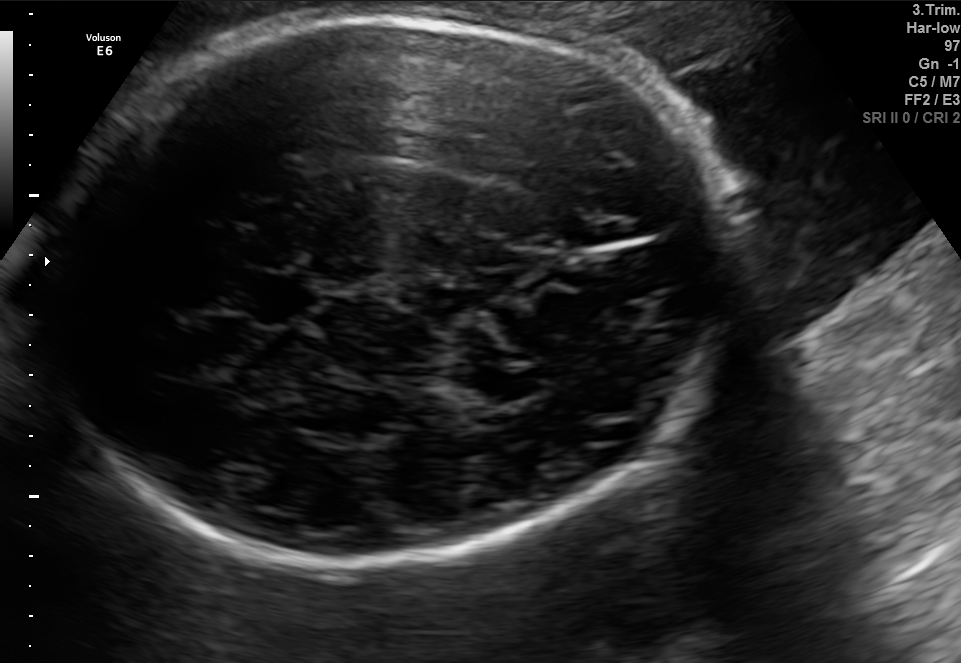
This is a 2D ultrasound frame. Does it show fetal abdomen, fetal brain, fetal femur, fetal thorax, maternal cervix, or other? If it's fetal brain and one of the three standard brain planes (trans-thalamic, trans-cerebellum, trans-ventricular), name which.

Fetal brain (trans-thalamic plane)